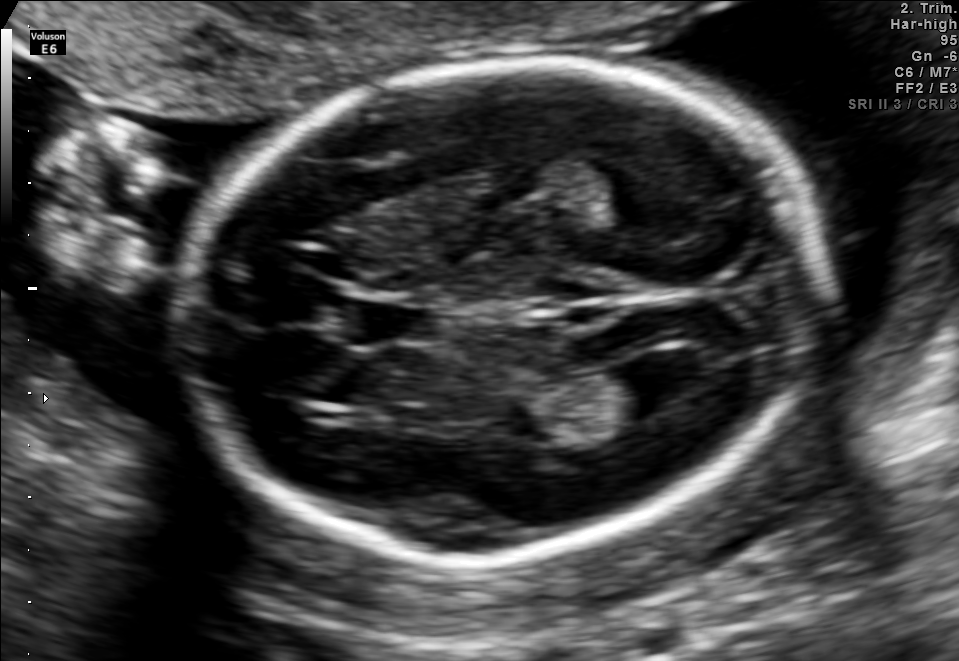
Fetal brain, trans-ventricular plane. Where is the lateral ventricle?

Lateral ventricle bounding box: [605,333,717,424]